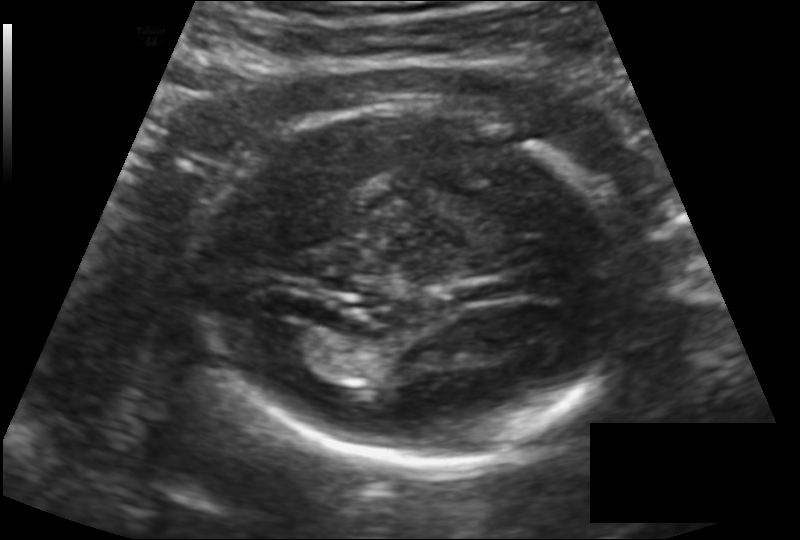
In this fetal head ultrasound, give the bounding box of the fetal head. Image width: 113.7 mm.

[206,107,627,469]